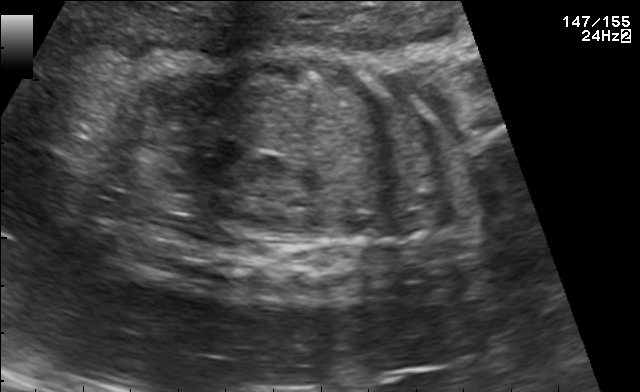
Classify this ultrasound image as one of these — fetal abdomen, fetal brain, fetal femur, fetal thorax, maternal cervix, or other. If it's fetal brain and one of the three standard brain planes (trans-thalamic, trans-cerebellum, trans-ventricular), name which.

Other